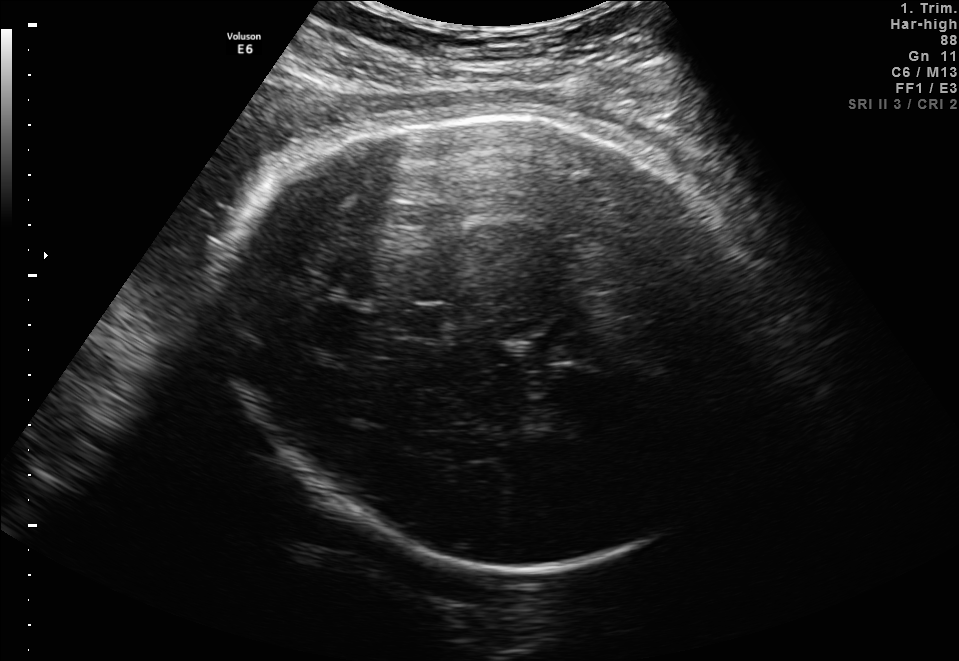
Fetal brain, trans-thalamic plane. Give [x1,y1,x2,y2] bounding boxes for each visible structure among: fetal head, CSP, LV.

Head: [214,104,777,565]
CSP: [401,305,459,340]